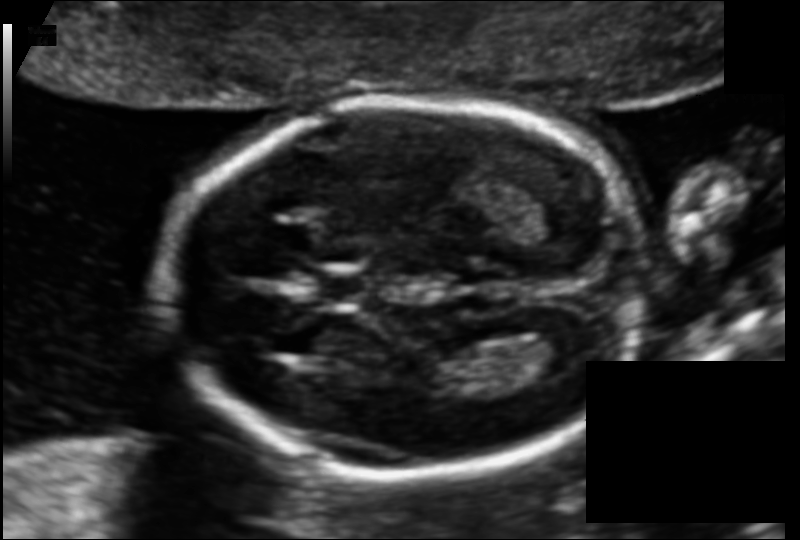
In this fetal head ultrasound, give the bounding box of the cavum septum pellucidum. Image width: 87.9 mm.

[313,273,374,303]